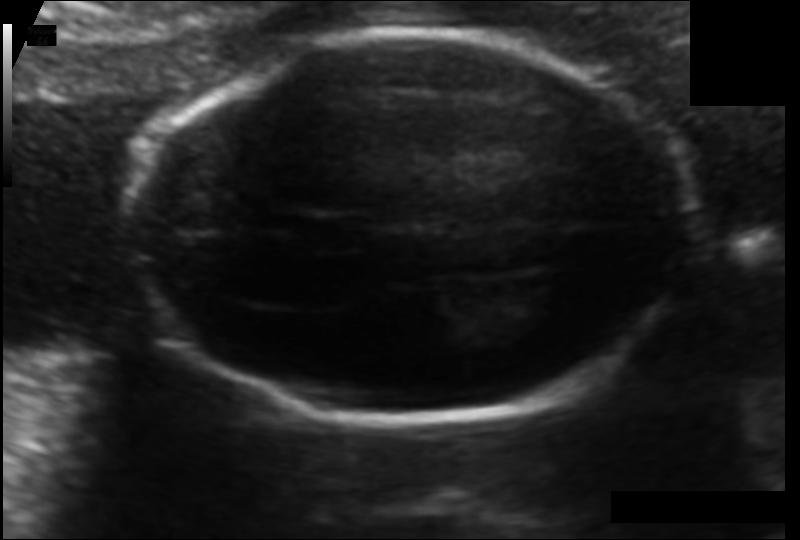
What is the fetal head circumference? Image width is 82.3 mm.

159.5 mm